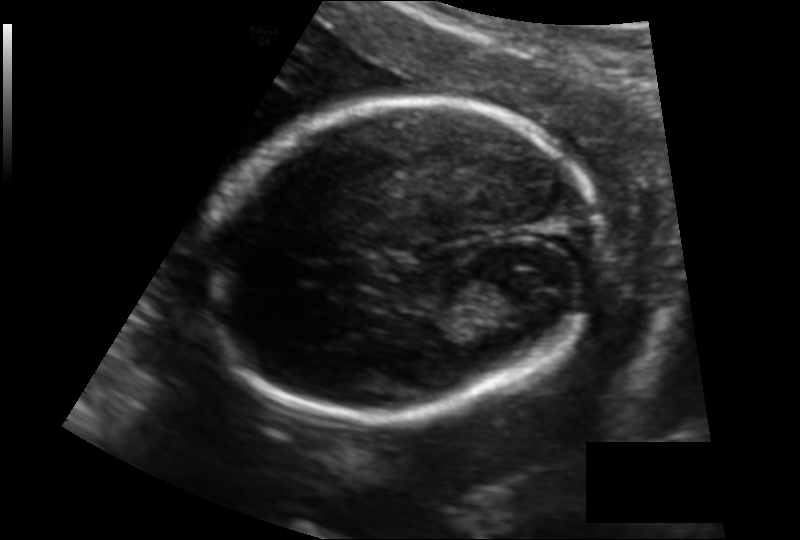
Fetal head ultrasound. Image width: 112.2 mm. Where is the fetal head?

Head bounding box: [199,102,600,420]